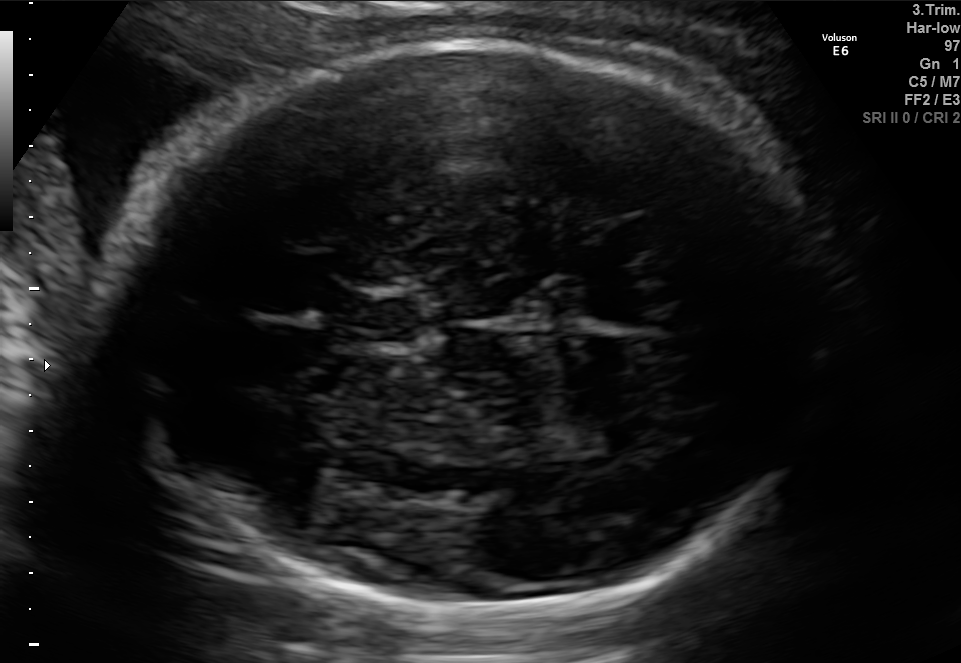
Fetal brain, trans-thalamic plane. Locate the cavum septum pellucidum.

CSP: [343,297,419,343]